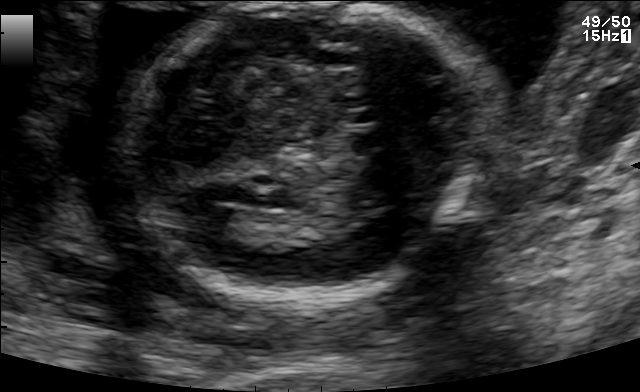
In this fetal brain, trans-thalamic plane, give bounding boxes for the head outline, cavum septum pellucidum (CSP), and lateral ventricle (LV), where visible.

Head: [133,2,467,302]
Lateral ventricle: [195,203,257,245]